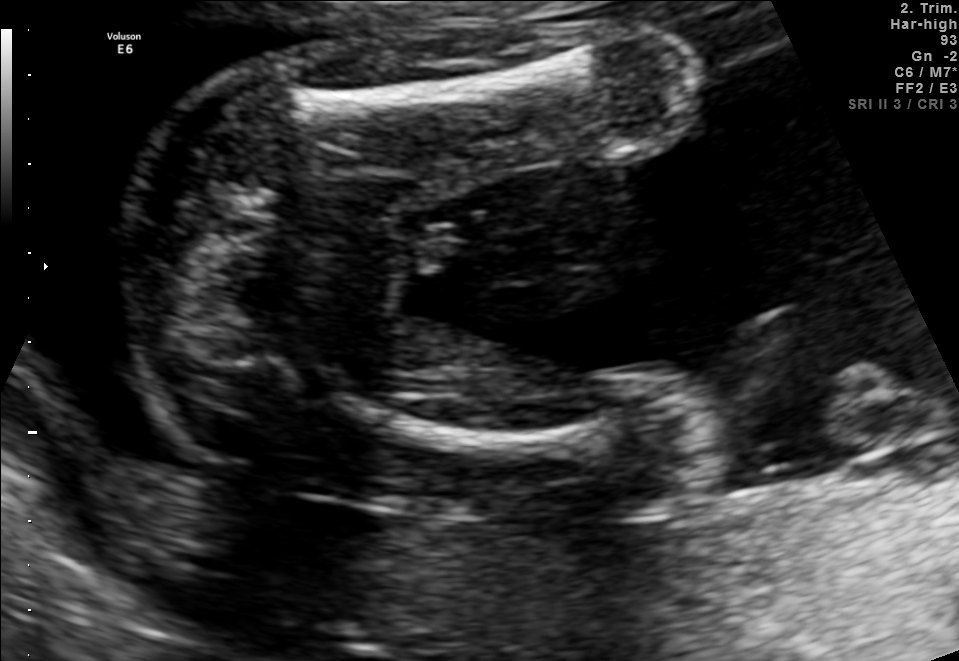
Classify this ultrasound image as one of these — fetal abdomen, fetal brain, fetal femur, fetal thorax, maternal cervix, or other. If it's fetal brain and one of the three standard brain planes (trans-thalamic, trans-cerebellum, trans-ventricular), name which.

Fetal femur